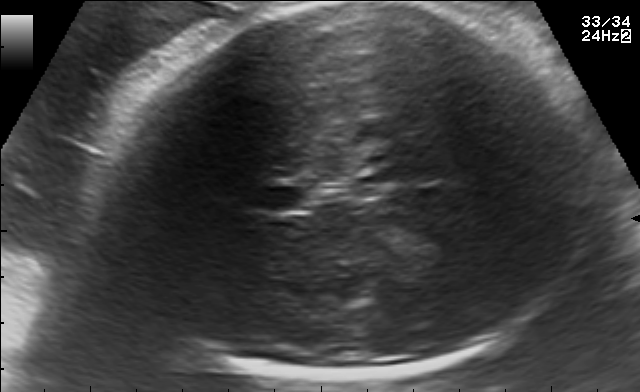
In this fetal brain, trans-thalamic plane, give bounding boxes for the head outline, cavum septum pellucidum (CSP), and lateral ventricle (LV), where visible.

Head: [106,3,589,381]
CSP: [256,187,303,211]